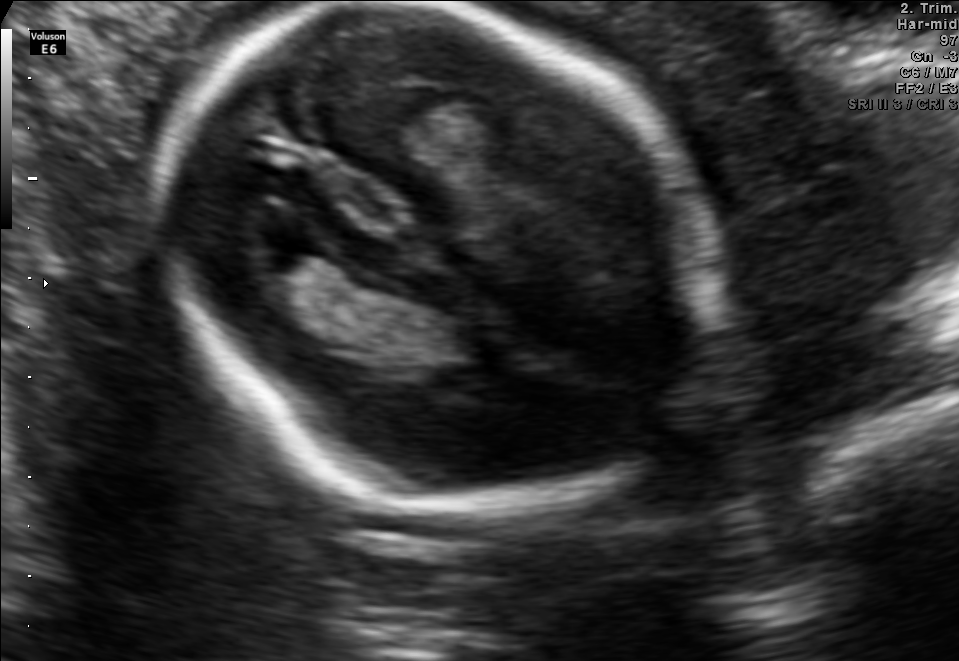
Fetal brain, trans-thalamic plane. Locate the lateral ventricle.

Lateral ventricle: [219,183,332,297]